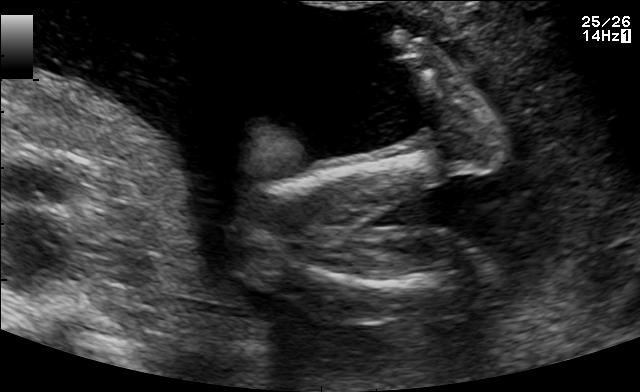
This is a 2D ultrasound frame. Does it show fetal abdomen, fetal brain, fetal femur, fetal thorax, maternal cervix, or other? If it's fetal brain and one of the three standard brain planes (trans-thalamic, trans-cerebellum, trans-ventricular), name which.

Fetal femur